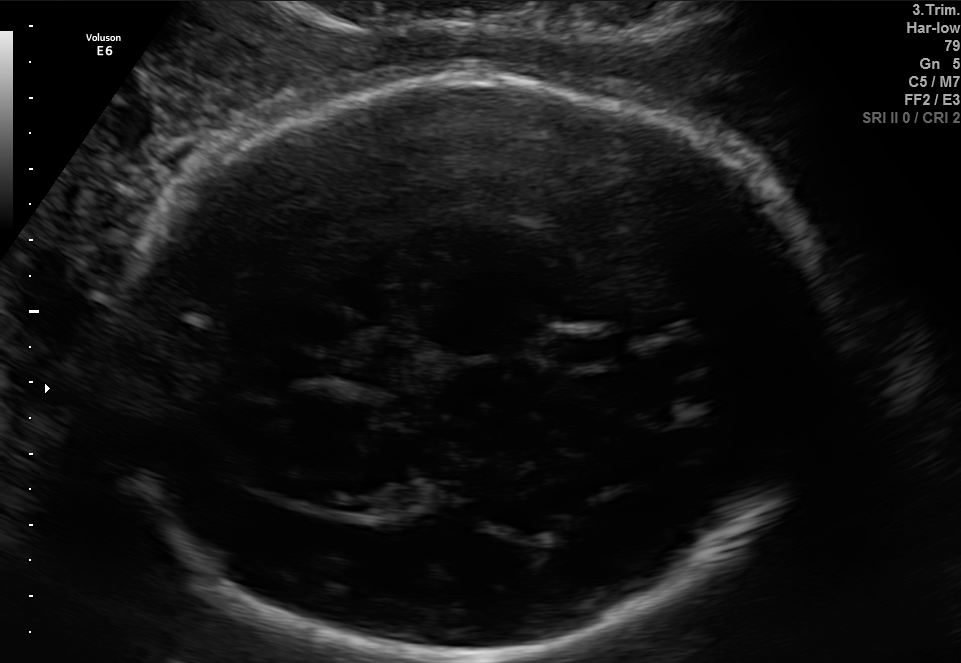
Fetal brain, trans-thalamic plane. Where is the cavum septum pellucidum?

CSP bounding box: [552,336,615,360]